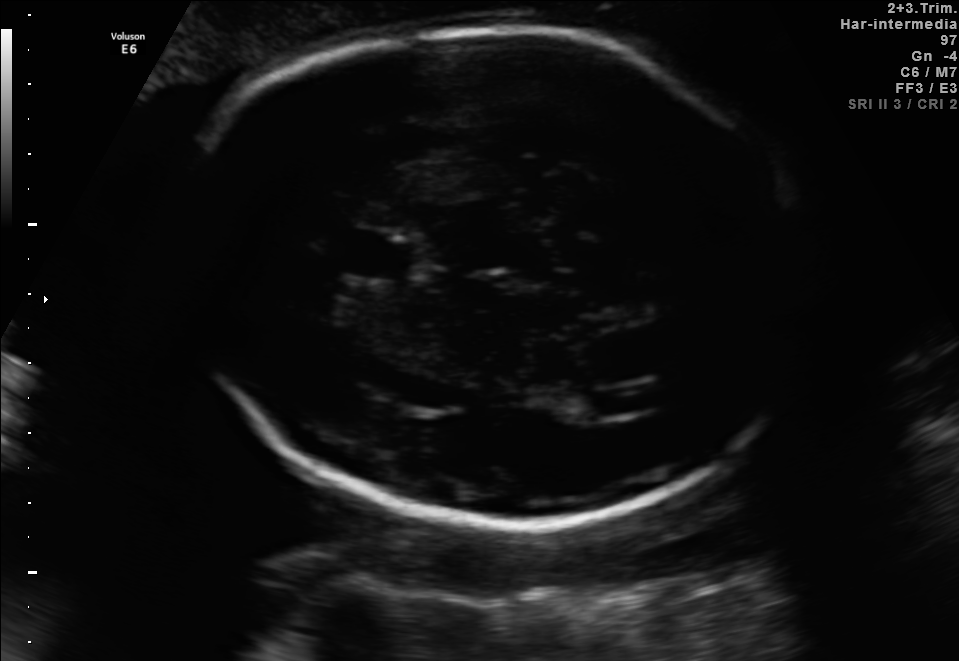
Fetal brain, trans-ventricular plane. Locate the fetal head and, if visible, the cavum septum pellucidum (CSP) and lateral ventricle (LV). Give bounding boxes as [x1,y1,x2,y2].

Head: [160,14,831,533]